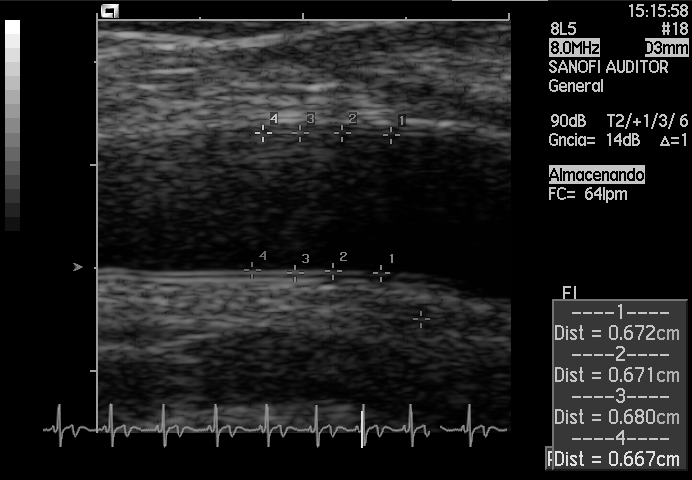
Identify the standard plane in this ultrasound image: fetal abdomen, fetal brain, fetal femur, fetal thorax, maternal cervix, or other. If it's fetal brain and one of the three standard brain planes (trans-thalamic, trans-cerebellum, trans-ventricular), name which.

Other